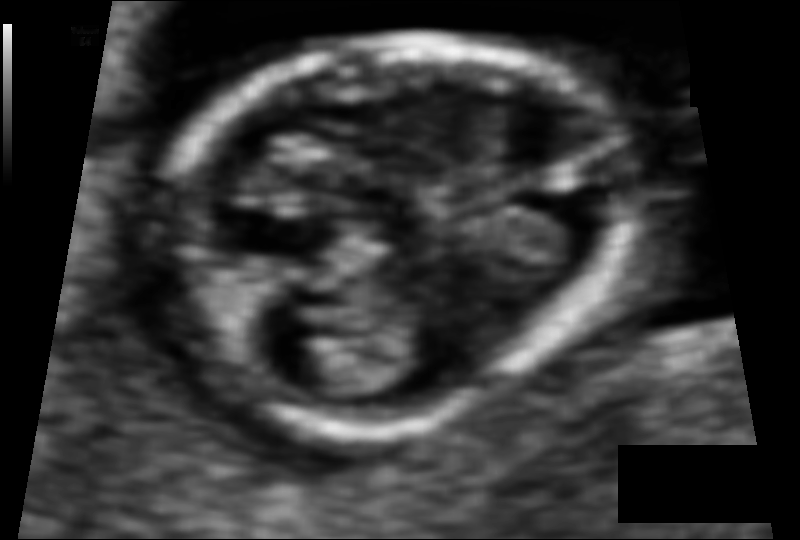
In this fetal head ultrasound, give the bounding box of the fetal head. Image width: 47.7 mm.

[153,36,624,426]